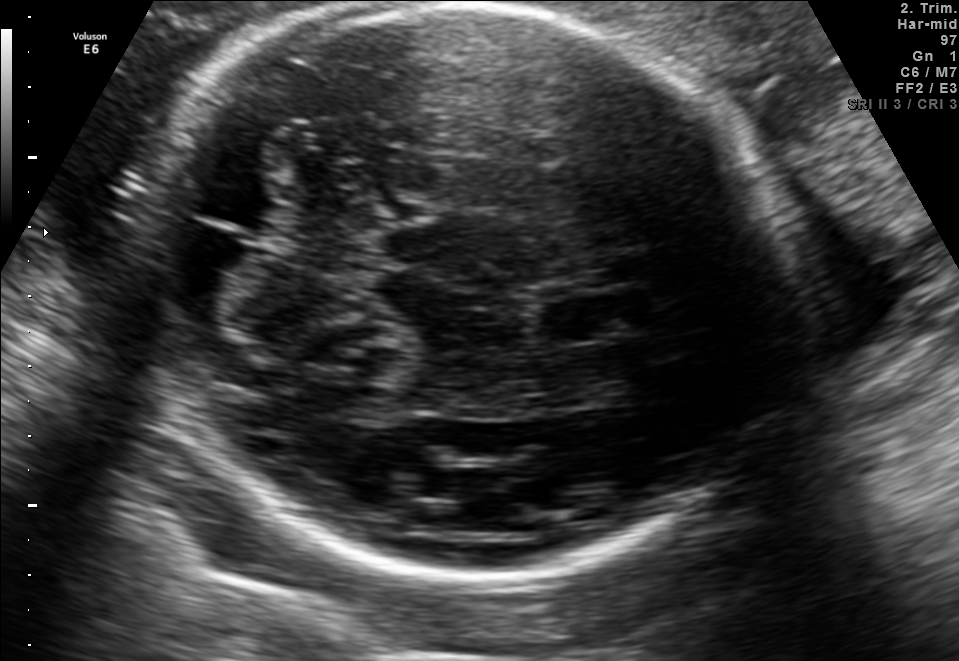
Fetal brain, trans-cerebellum plane. Locate the fetal head.

Head: [136,3,777,576]